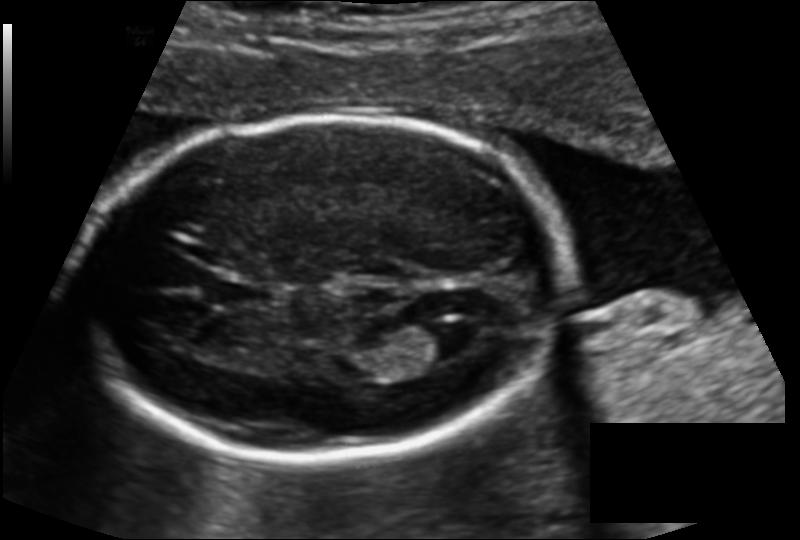
Fetal head ultrasound. Image width: 109.1 mm. Where is the lateral ventricle?

Lateral ventricle bounding box: [407,315,477,367]